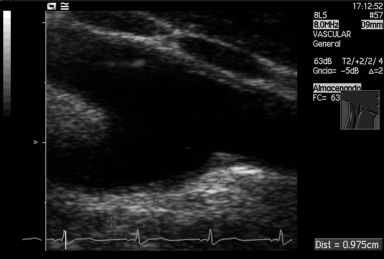
Identify the standard plane in this ultrasound image: fetal abdomen, fetal brain, fetal femur, fetal thorax, maternal cervix, or other. If it's fetal brain and one of the three standard brain planes (trans-thalamic, trans-cerebellum, trans-ventricular), name which.

Other